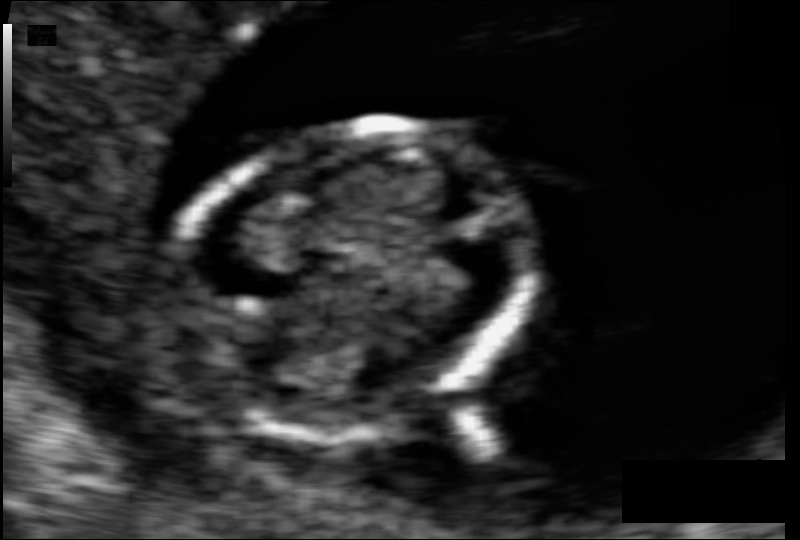
Fetal head ultrasound. Image width: 54.9 mm. Locate the fetal head and, if visible, the cavum septum pellucidum (CSP) and lateral ventricle (LV). Give bounding boxes as [x1,y1,x2,y2].

Head: [177,121,536,440]